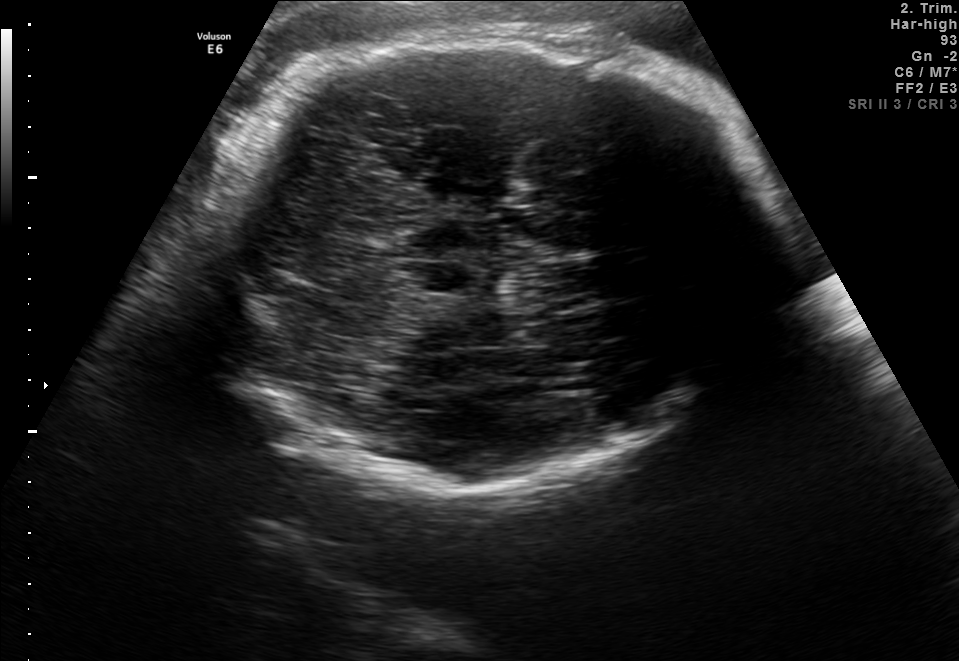
Which standard ultrasound plane is shown: fetal abdomen, fetal brain, fetal femur, fetal thorax, maternal cervix, or other? If it's fetal brain and one of the three standard brain planes (trans-thalamic, trans-cerebellum, trans-ventricular), name which.

Fetal brain (trans-thalamic plane)